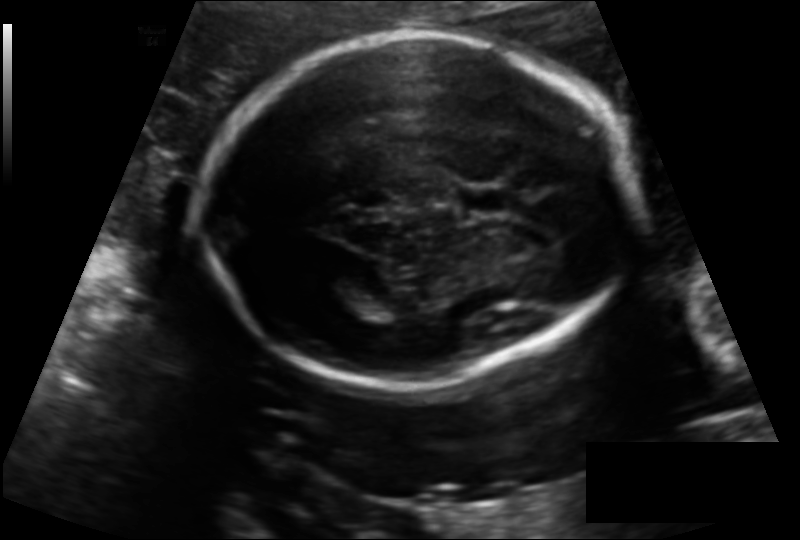
Measure the fetal head circumference shown in this ultrasound image. Image width: 111.5 mm.

Head circumference: 177.5 mm.